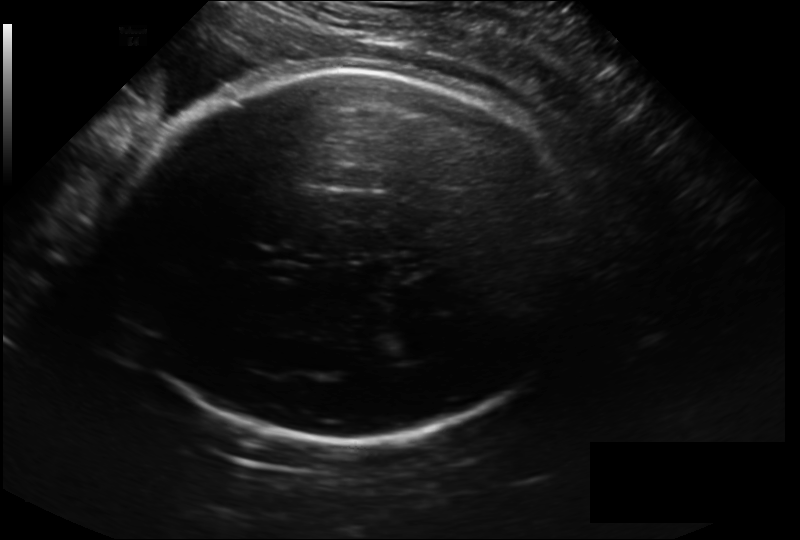
From this fetal ultrasound, estimate the head circumference (image width 182.1 mm).

Head circumference: 311.8 mm.